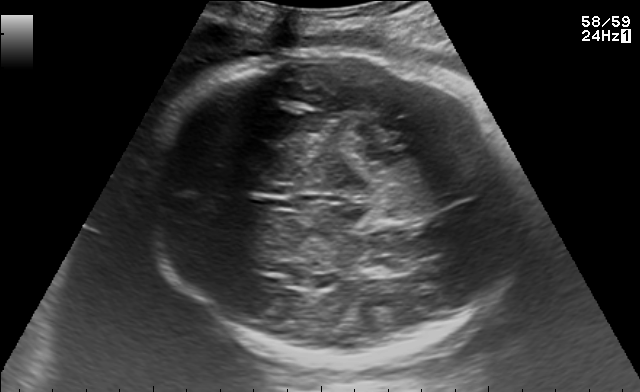
Fetal brain, trans-thalamic plane. Where is the fetal head?

Head bounding box: [141,45,524,361]